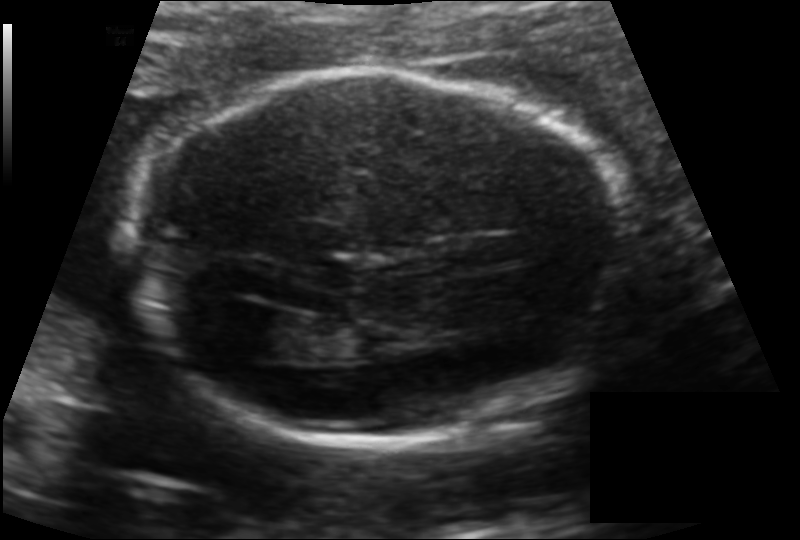
Fetal head ultrasound. Image width: 107.1 mm. Locate the fetal head and, if visible, the cavum septum pellucidum (CSP) and lateral ventricle (LV). Give bounding boxes as [x1,y1,x2,y2].

Head: [138,69,631,441]
Lateral ventricle: [223,308,299,358]